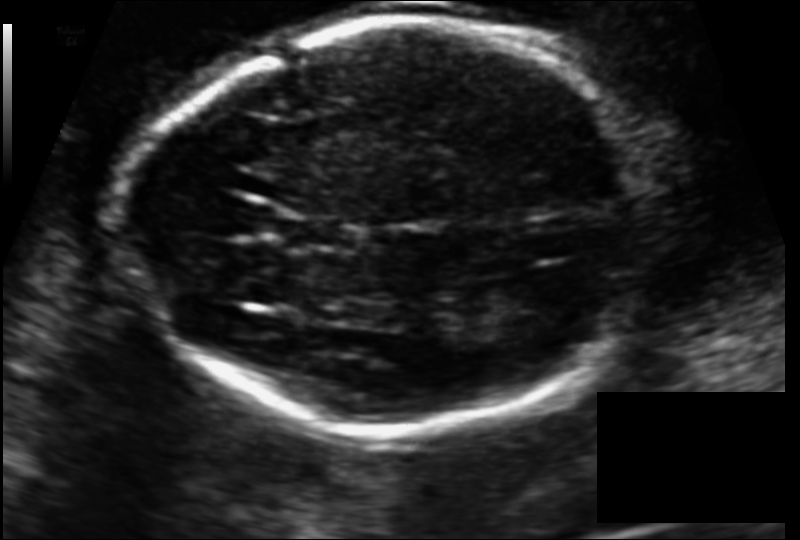
From this fetal ultrasound, estimate the head circumference (image width 98.9 mm).

Head circumference: 189.1 mm.